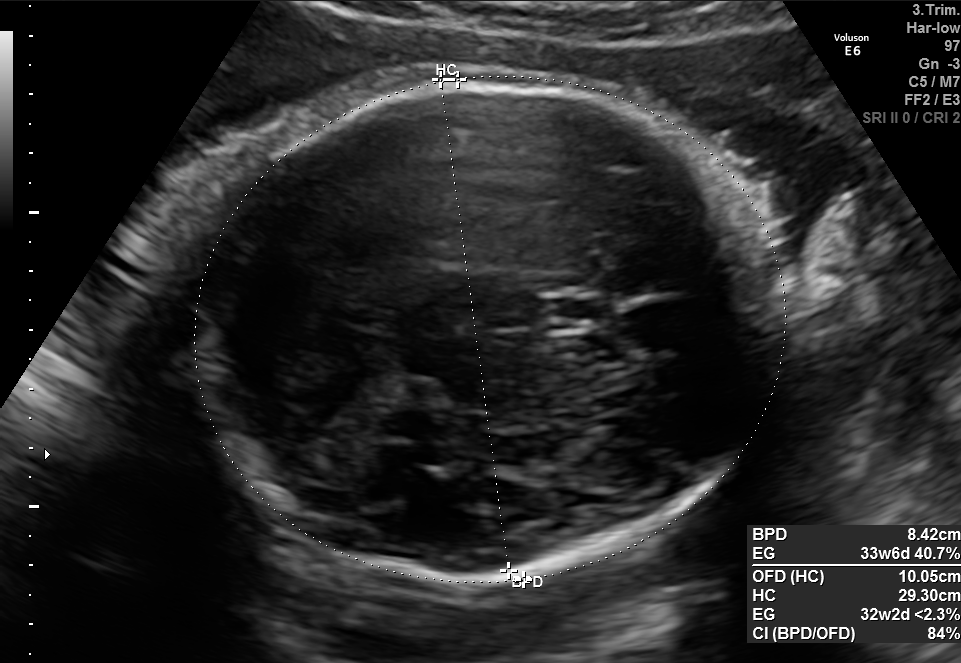
Fetal brain, trans-thalamic plane. Where is the fetal head?

Head bounding box: [193,73,786,582]